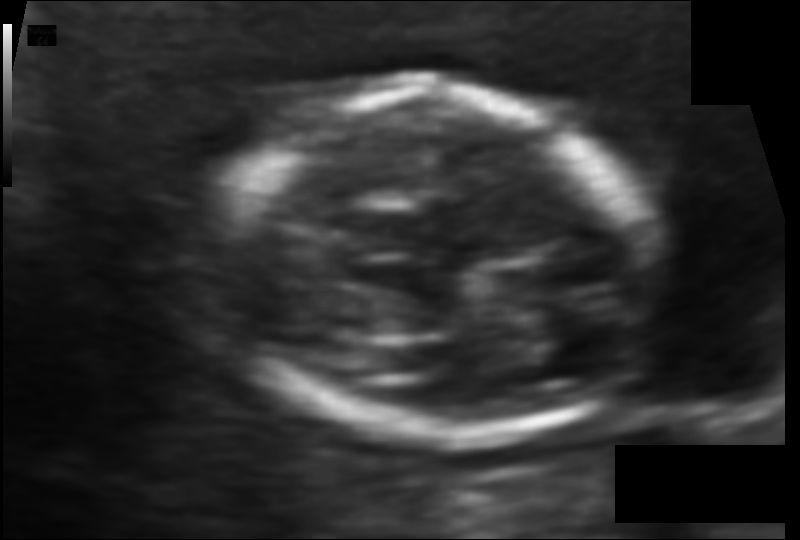
What is the fetal head circumference? Image width is 66.1 mm.

103.7 mm